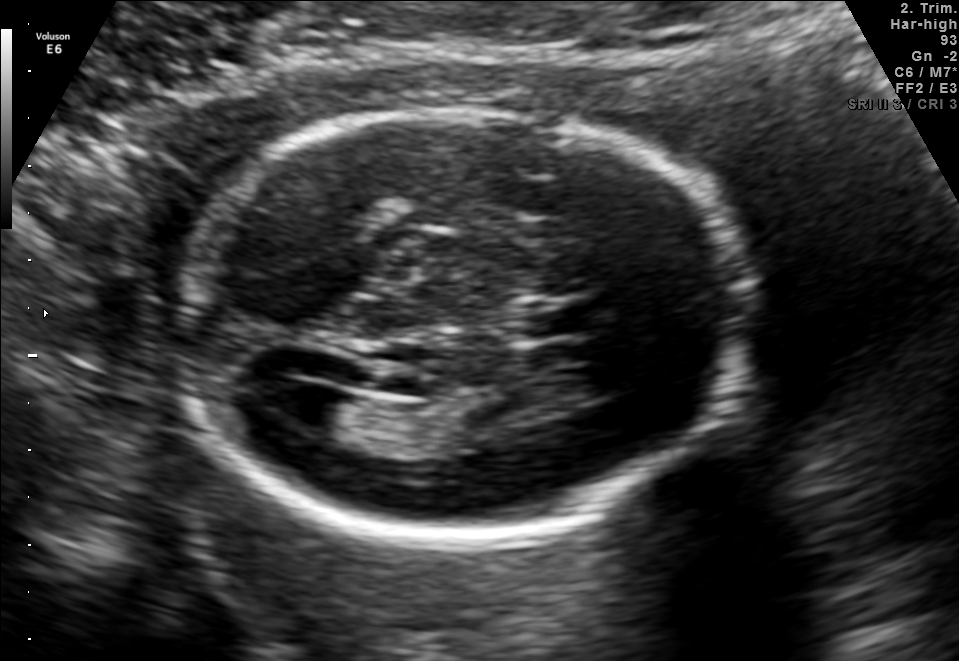
Fetal brain, trans-ventricular plane. Where is the lateral ventricle?

Lateral ventricle bounding box: [261,372,342,433]